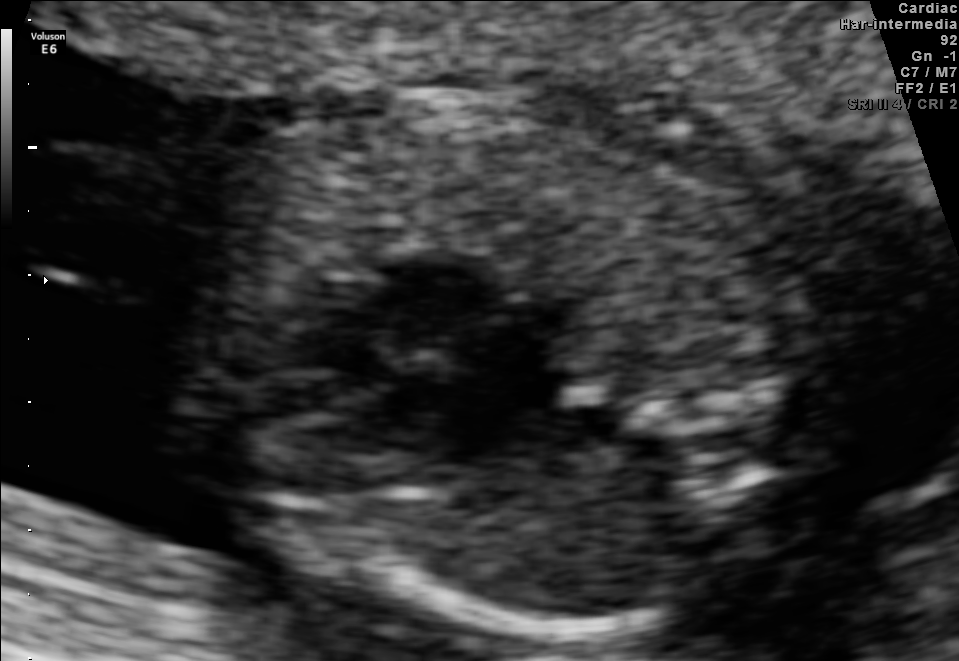
Identify the standard plane in this ultrasound image: fetal abdomen, fetal brain, fetal femur, fetal thorax, maternal cervix, or other. If it's fetal brain and one of the three standard brain planes (trans-thalamic, trans-cerebellum, trans-ventricular), name which.

Fetal thorax